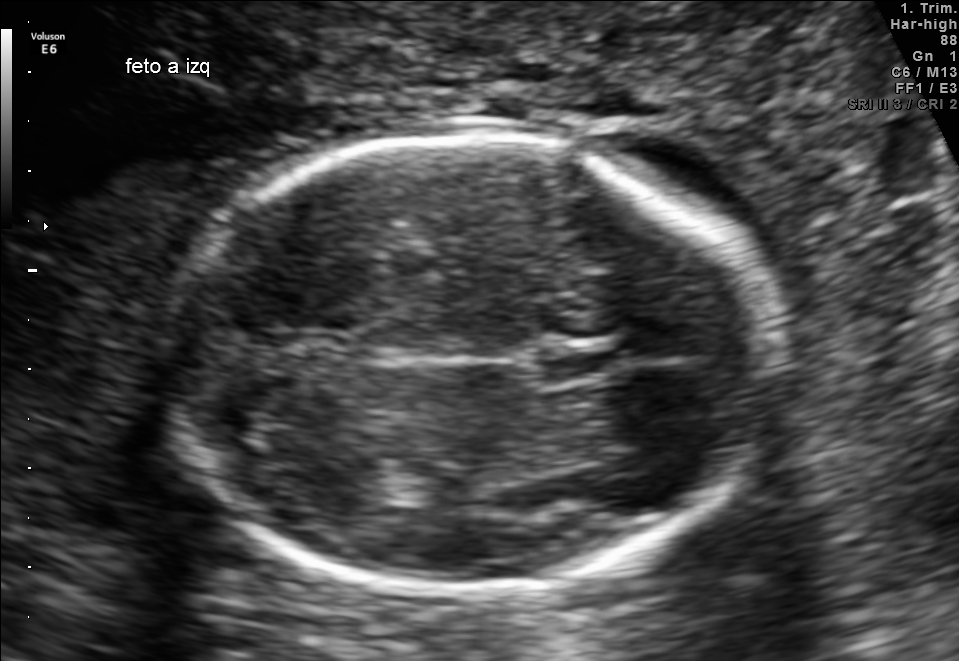
In this fetal brain, trans-thalamic plane, give the bounding box of the fetal head.

[163,137,780,590]